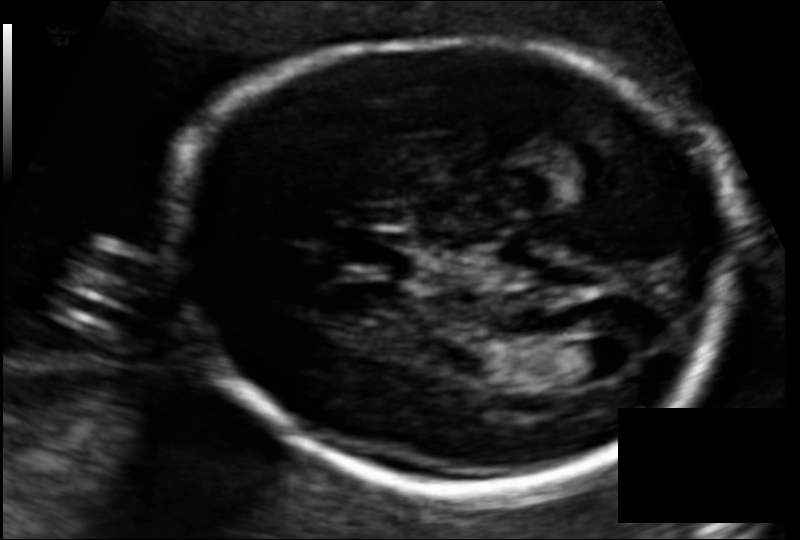
What is the fetal head circumference? Image width is 86.4 mm.

182.0 mm